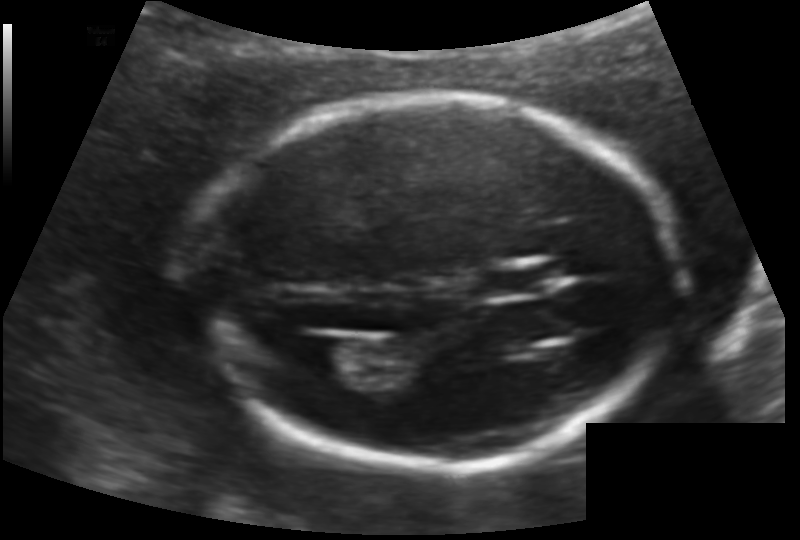
Fetal head ultrasound. Image width: 99.5 mm. Give [x1,y1,x2,y2] bounding boxes for each visible structure among: fetal head, CSP, LV.

Head: [193,96,666,469]
CSP: [475,261,546,303]
Lateral ventricle: [300,332,358,378]